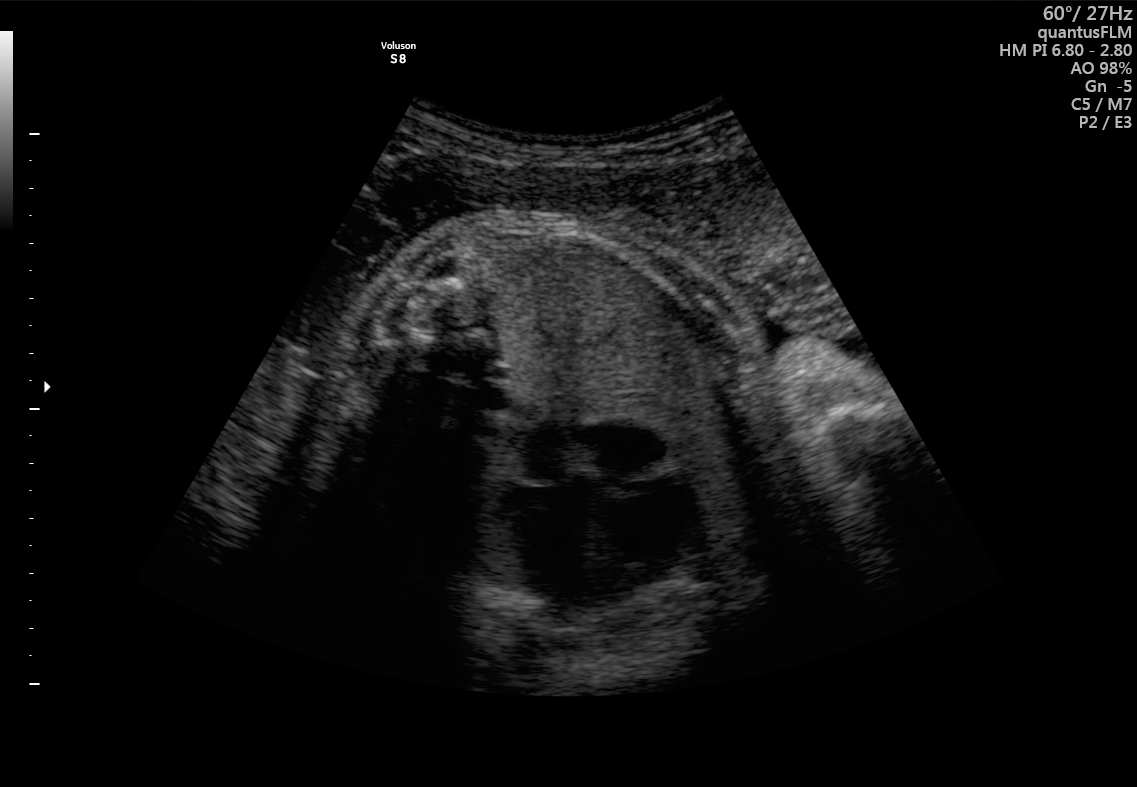
Which standard ultrasound plane is shown: fetal abdomen, fetal brain, fetal femur, fetal thorax, maternal cervix, or other? If it's fetal brain and one of the three standard brain planes (trans-thalamic, trans-cerebellum, trans-ventricular), name which.

Fetal thorax